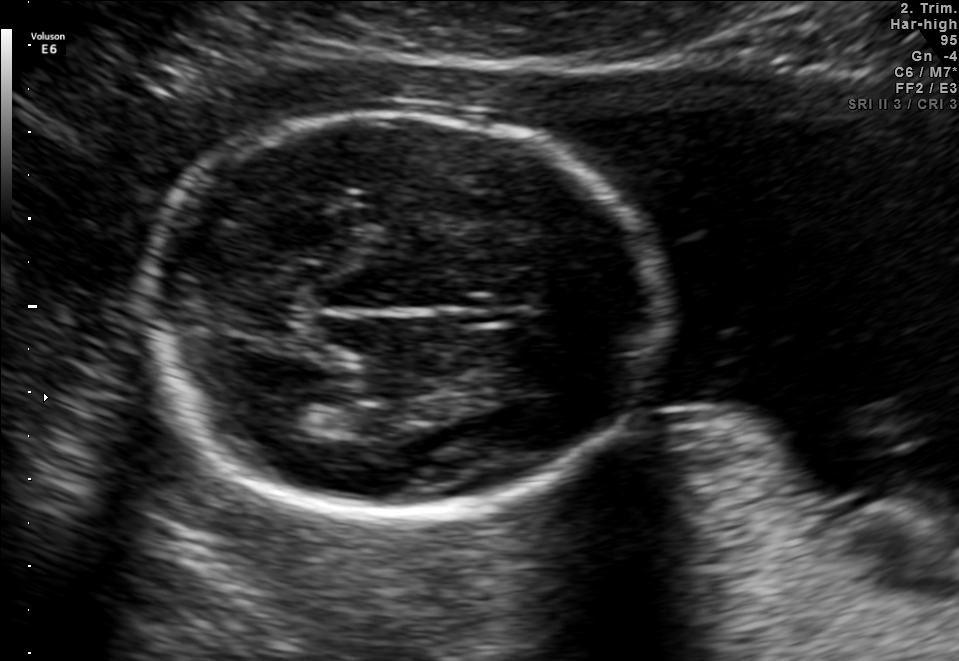
Identify the standard plane in this ultrasound image: fetal abdomen, fetal brain, fetal femur, fetal thorax, maternal cervix, or other. If it's fetal brain and one of the three standard brain planes (trans-thalamic, trans-cerebellum, trans-ventricular), name which.

Fetal brain (trans-thalamic plane)